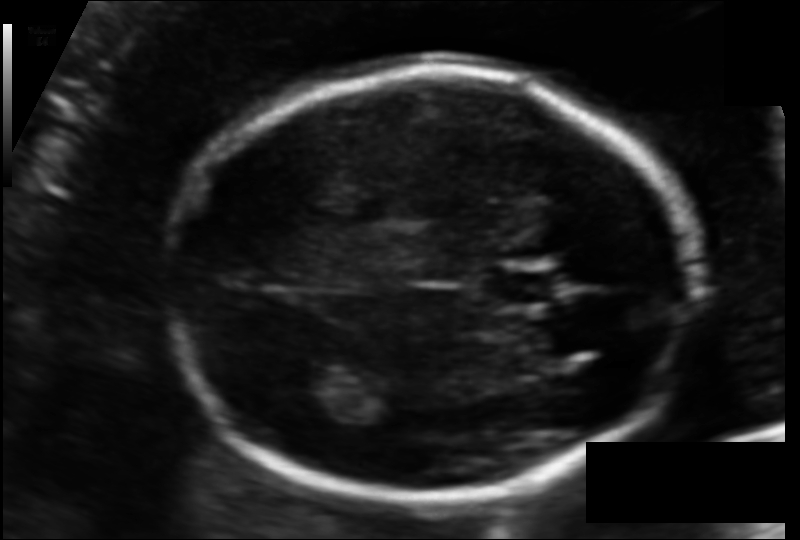
Fetal head ultrasound. Image width: 86.2 mm. Locate the fetal head and, if visible, the cavum septum pellucidum (CSP) and lateral ventricle (LV). Give bounding boxes as [x1,y1,x2,y2].

Head: [161,74,692,496]
CSP: [489,268,561,306]